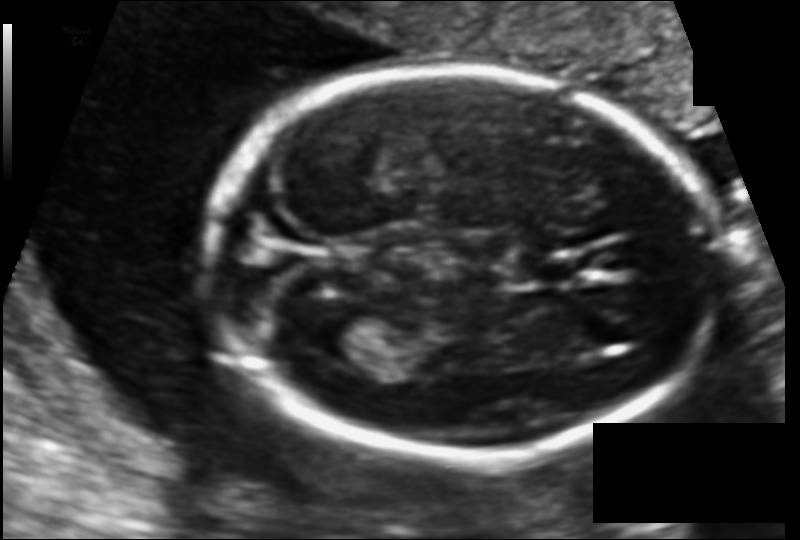
Fetal head ultrasound. Image width: 86.7 mm. Where is the fetal head?

Head bounding box: [211,67,716,457]